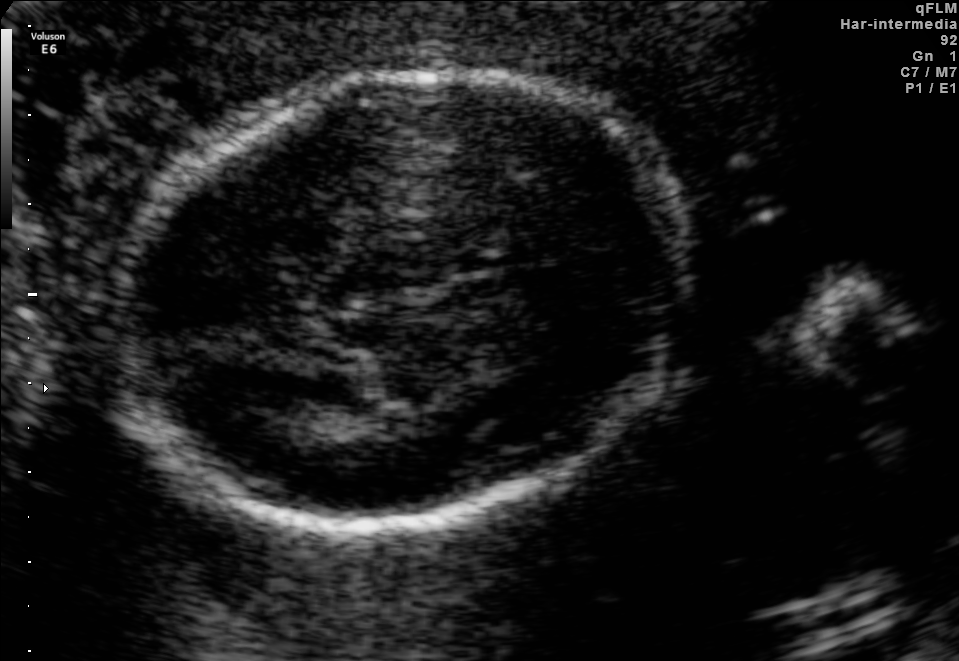
Fetal brain, trans-thalamic plane. Locate the fetal head.

Head: [119,74,688,531]